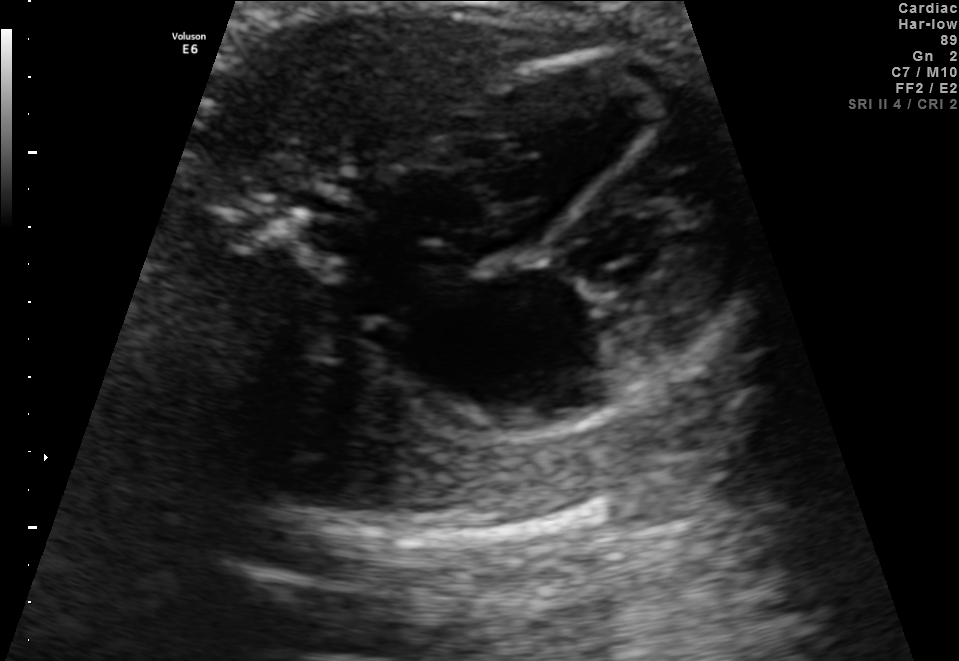
Identify the standard plane in this ultrasound image: fetal abdomen, fetal brain, fetal femur, fetal thorax, maternal cervix, or other. If it's fetal brain and one of the three standard brain planes (trans-thalamic, trans-cerebellum, trans-ventricular), name which.

Fetal thorax